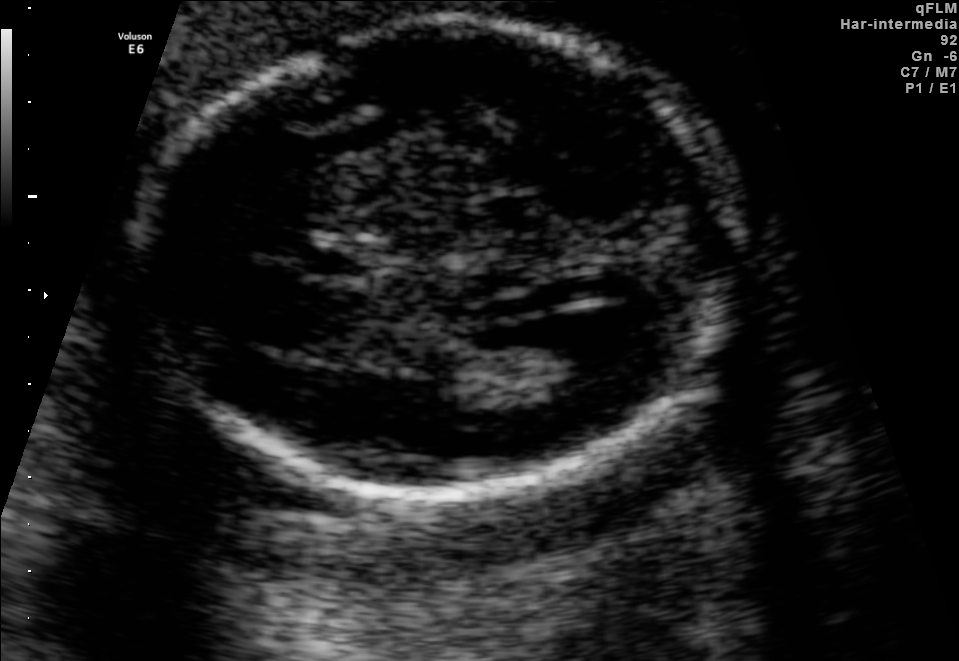
Fetal brain, trans-ventricular plane. Where is the lateral ventricle?

Lateral ventricle bounding box: [506,304,632,391]